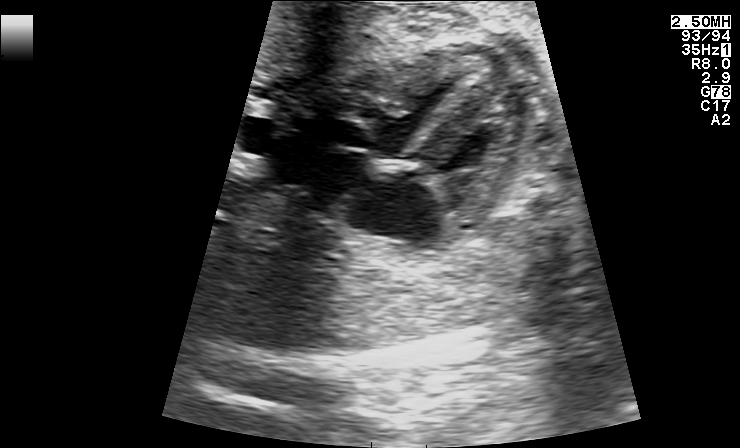
This is a 2D ultrasound frame. Does it show fetal abdomen, fetal brain, fetal femur, fetal thorax, maternal cervix, or other? If it's fetal brain and one of the three standard brain planes (trans-thalamic, trans-cerebellum, trans-ventricular), name which.

Fetal thorax